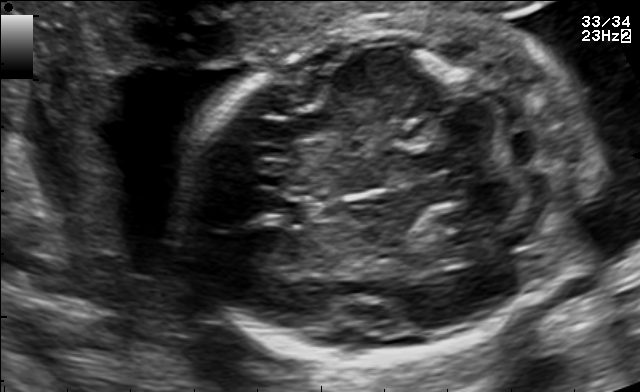
Fetal brain, trans-cerebellum plane. Locate the cavum septum pellucidum.

CSP: [275,198,320,229]